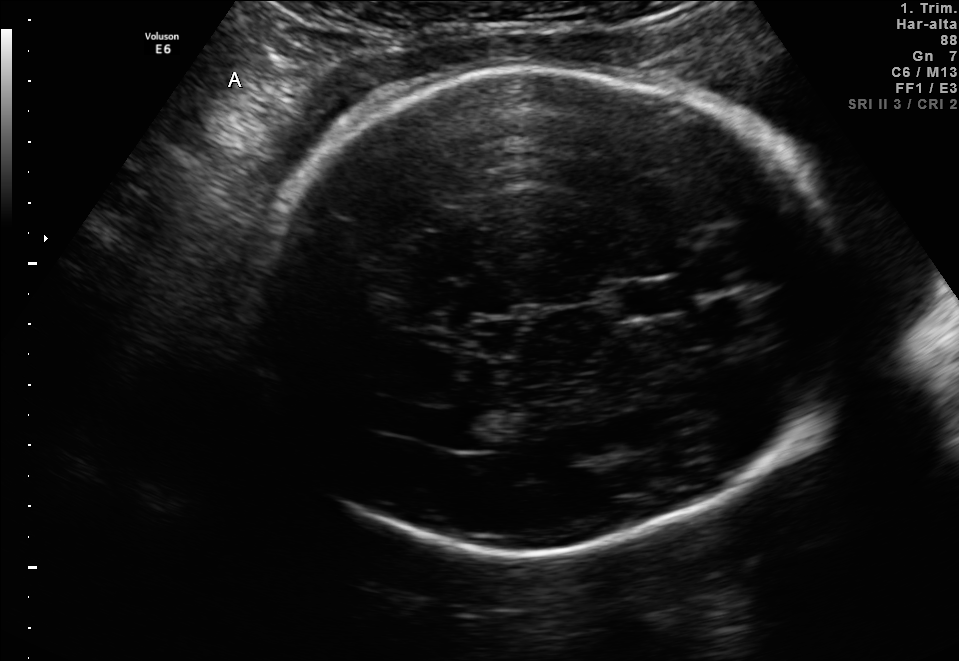
Fetal brain, trans-thalamic plane. Locate the fetal head and, if visible, the cavum septum pellucidum (CSP) and lateral ventricle (LV). Give bounding boxes as [x1,y1,x2,y2].

Head: [258,64,843,551]
CSP: [618,278,682,320]
Lateral ventricle: [433,408,497,452]